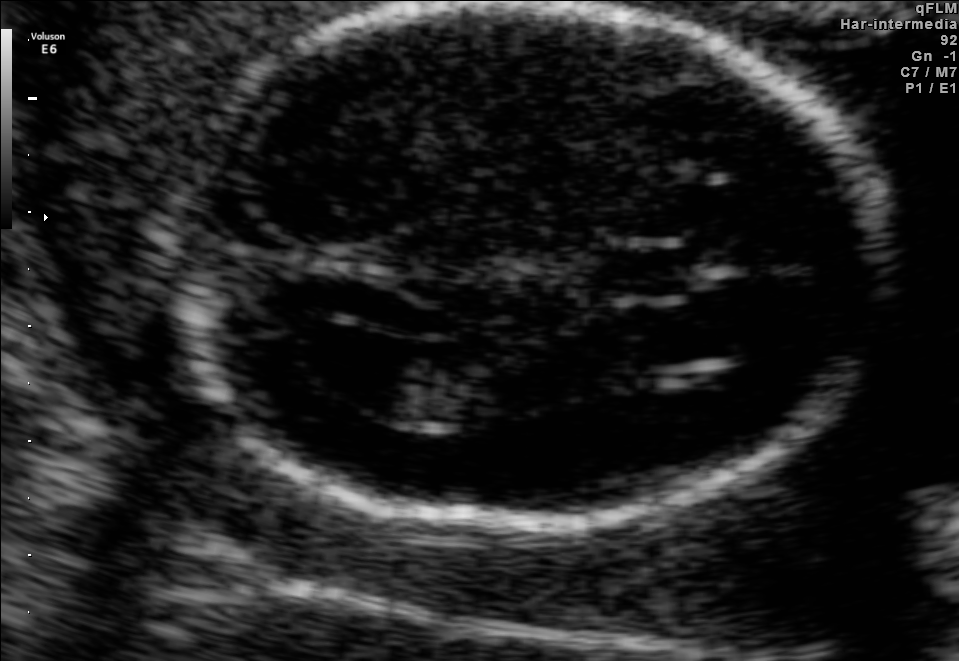
In this fetal brain, trans-ventricular plane, give bounding boxes for the head outline, cavum septum pellucidum (CSP), and lateral ventricle (LV), where visible.

Head: [141,3,908,546]
CSP: [600,246,709,297]
Lateral ventricle: [276,307,443,421]